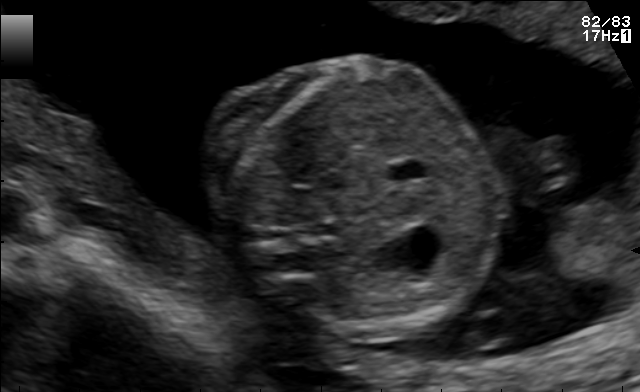
Classify this ultrasound image as one of these — fetal abdomen, fetal brain, fetal femur, fetal thorax, maternal cervix, or other. If it's fetal brain and one of the three standard brain planes (trans-thalamic, trans-cerebellum, trans-ventricular), name which.

Fetal abdomen